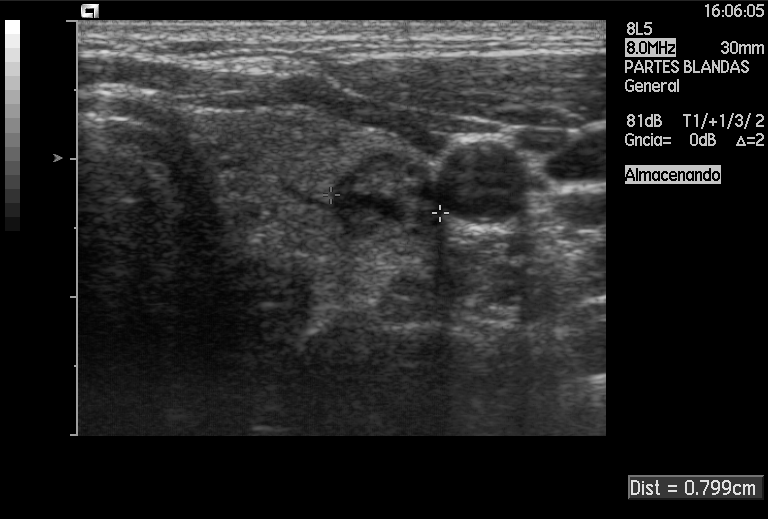
Which standard ultrasound plane is shown: fetal abdomen, fetal brain, fetal femur, fetal thorax, maternal cervix, or other? If it's fetal brain and one of the three standard brain planes (trans-thalamic, trans-cerebellum, trans-ventricular), name which.

Other